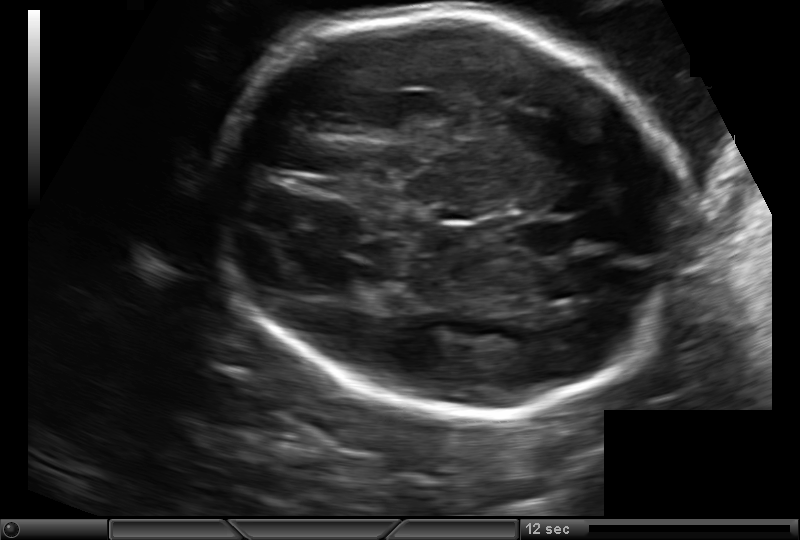
What is the fetal head circumference? Image width is 137.2 mm.

242.0 mm